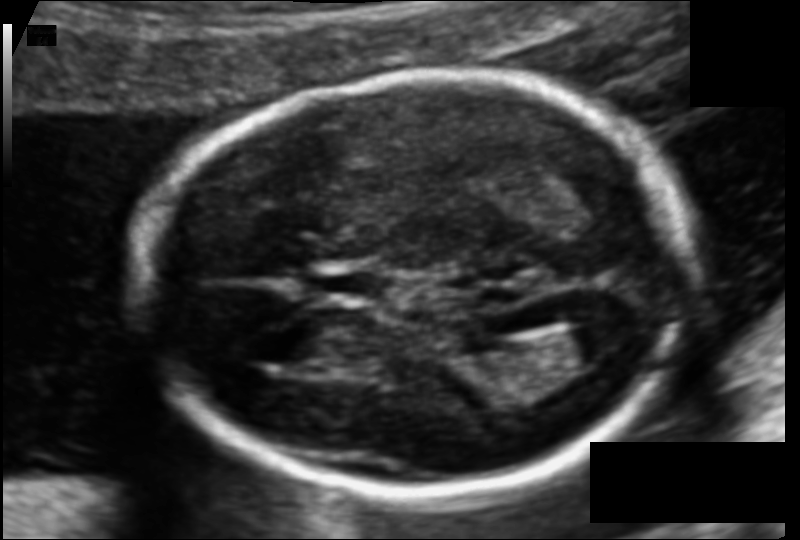
What is the fetal head circumference? Image width is 83.7 mm.

165.7 mm